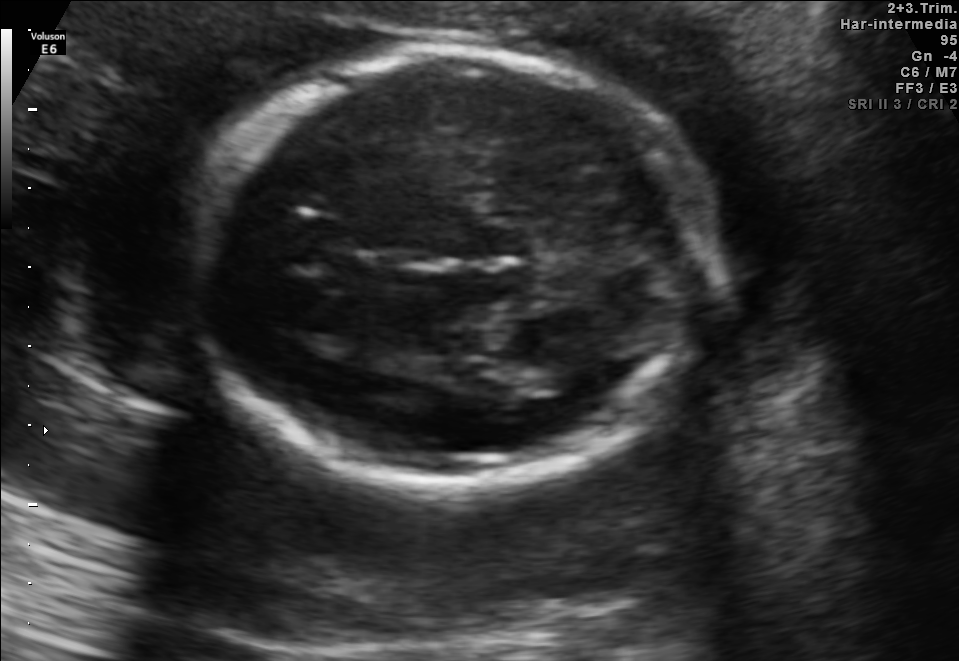
Fetal brain, trans-thalamic plane. Give [x1,y1,x2,y2] bounding boxes for each visible structure among: fetal head, CSP, LV.

Head: [194,46,709,485]